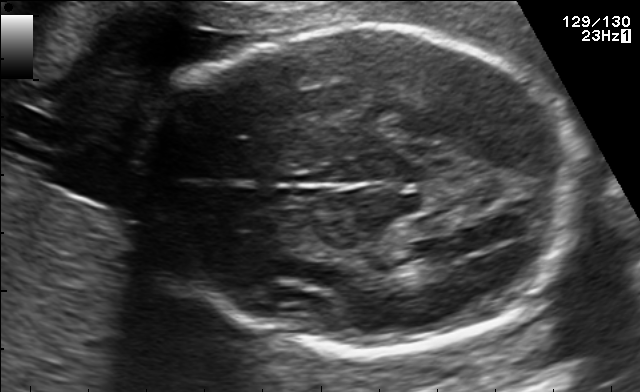
Fetal brain, trans-ventricular plane. Locate the fetal head and, if visible, the cavum septum pellucidum (CSP) and lateral ventricle (LV). Give bounding boxes as [x1,y1,x2,y2].

Head: [138,21,590,357]